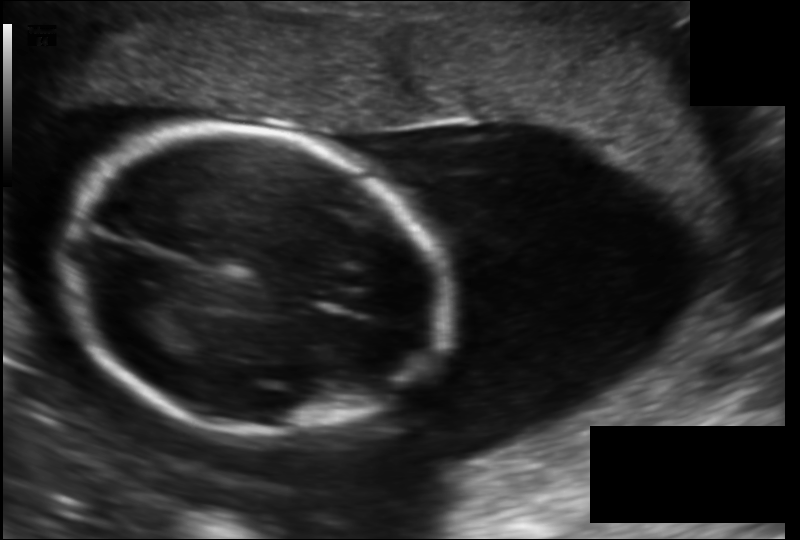
Fetal head ultrasound. Image width: 124.6 mm. Give [x1,y1,x2,y2] bounding boxes for each visible structure among: fetal head, CSP, LV.

Head: [66,129,442,434]